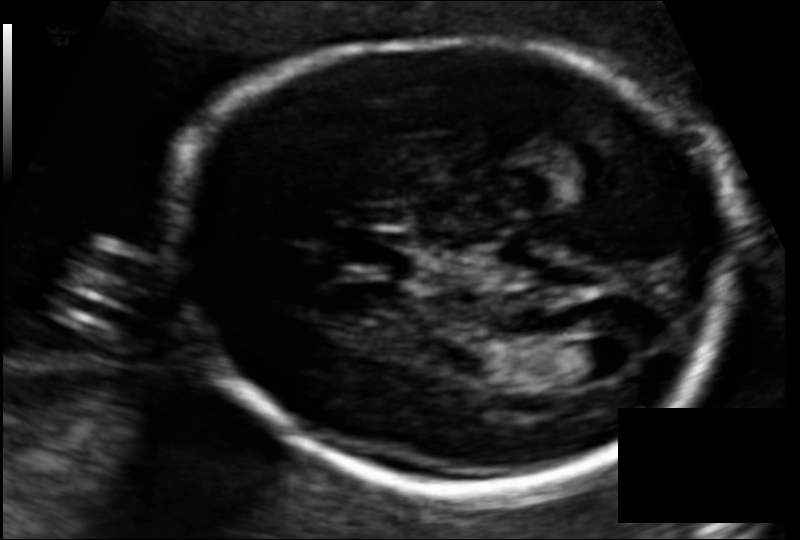
Fetal head ultrasound. Image width: 86.4 mm. Give [x1,y1,x2,y2] bounding boxes for each visible structure among: fetal head, CSP, LV.

Head: [164,40,729,487]
CSP: [342,228,416,277]
Lateral ventricle: [551,337,623,388]